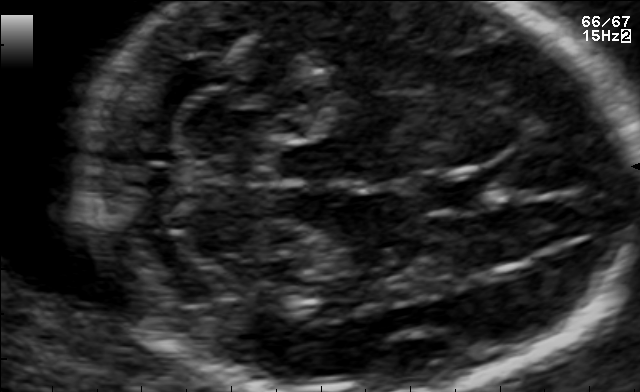
Fetal brain, trans-cerebellum plane. Where is the fetal head?

Head bounding box: [81,4,635,391]